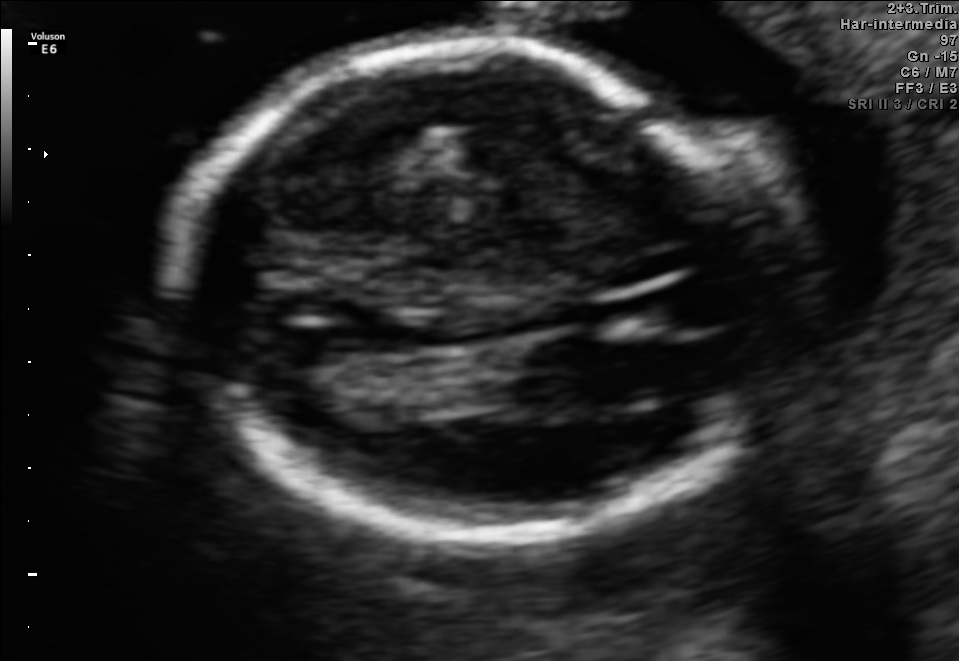
In this fetal brain, trans-thalamic plane, give bounding boxes for the head outline, cavum septum pellucidum (CSP), and lateral ventricle (LV), where visible.

Head: [169,43,764,536]